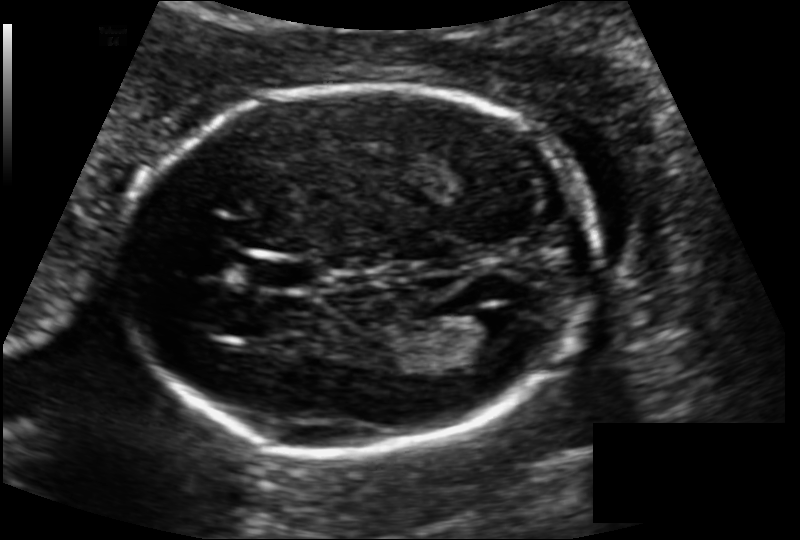
Fetal head ultrasound. Image width: 99.0 mm. Locate the fetal head and, if visible, the cavum septum pellucidum (CSP) and lateral ventricle (LV). Give bounding boxes as [x1,y1,x2,y2].

Head: [121,87,601,457]
CSP: [246,253,317,295]
Lateral ventricle: [444,314,526,368]